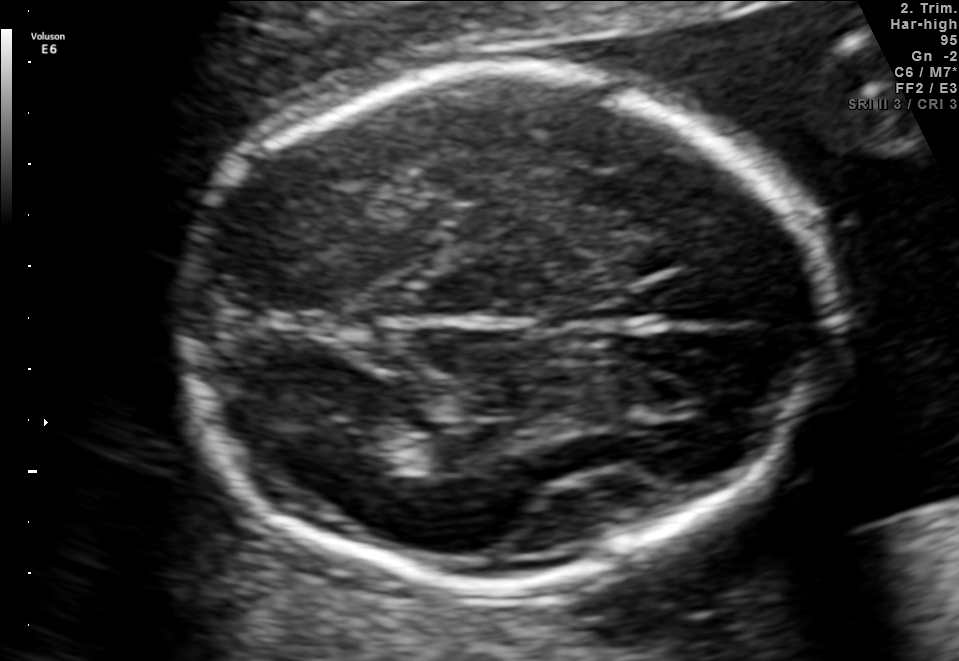
Fetal brain, trans-thalamic plane. Give [x1,y1,x2,y2] bounding boxes for each visible structure among: fetal head, CSP, LV.

Head: [177,71,828,582]
Lateral ventricle: [328,423,441,473]